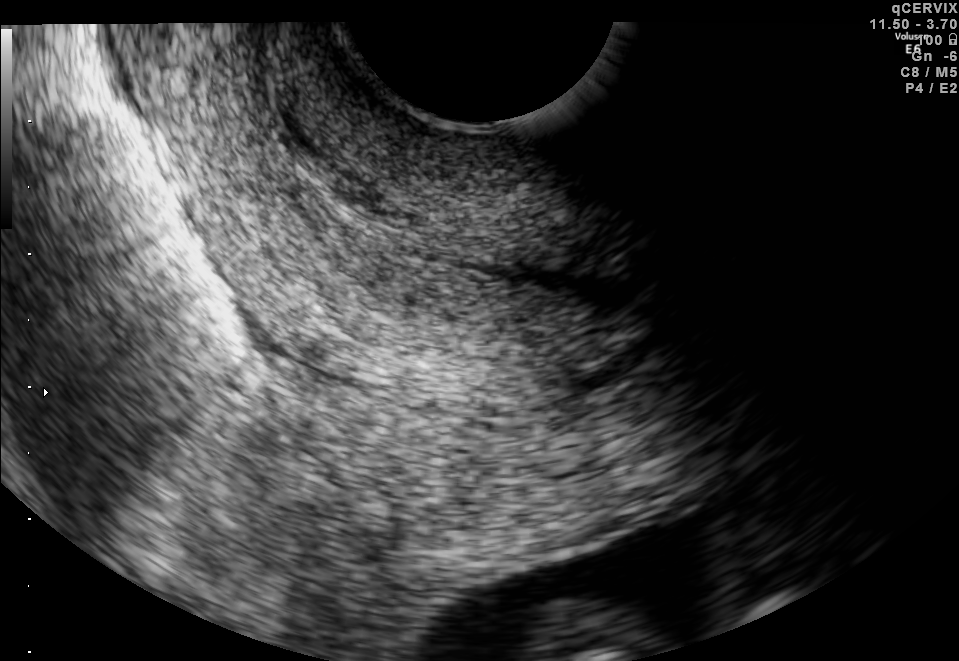
Identify the standard plane in this ultrasound image: fetal abdomen, fetal brain, fetal femur, fetal thorax, maternal cervix, or other. If it's fetal brain and one of the three standard brain planes (trans-thalamic, trans-cerebellum, trans-ventricular), name which.

Maternal cervix